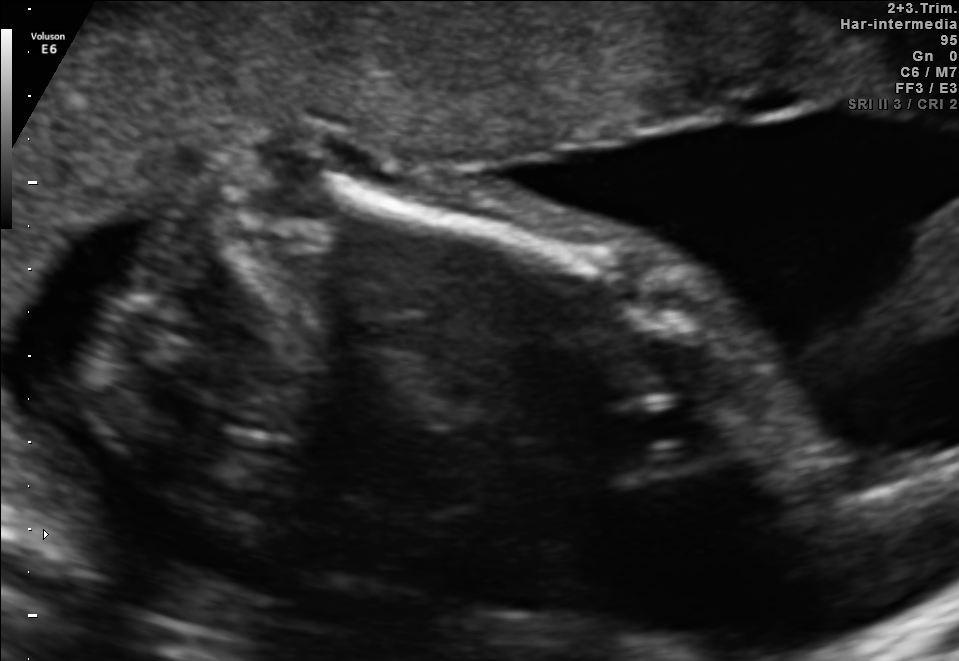
Which standard ultrasound plane is shown: fetal abdomen, fetal brain, fetal femur, fetal thorax, maternal cervix, or other? If it's fetal brain and one of the three standard brain planes (trans-thalamic, trans-cerebellum, trans-ventricular), name which.

Fetal femur